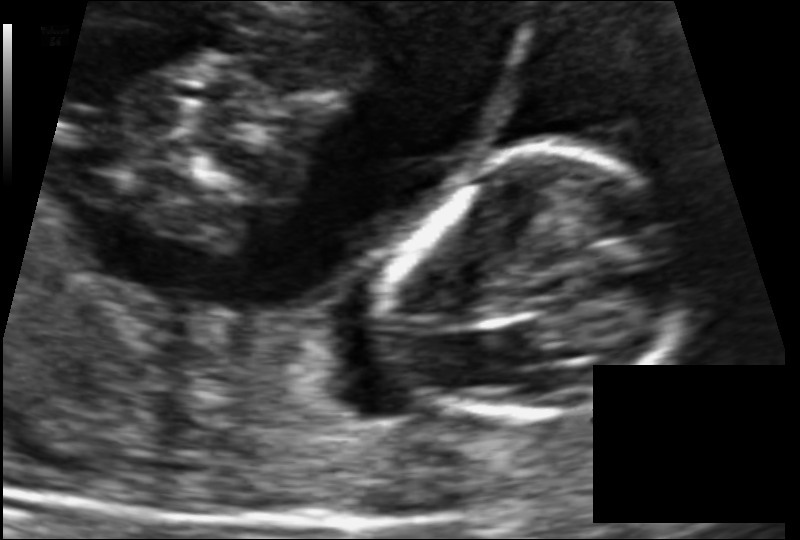
Estimate the fetal head circumference from this 2D ultrasound.

Head circumference: 81.1 mm (image width 69.1 mm).